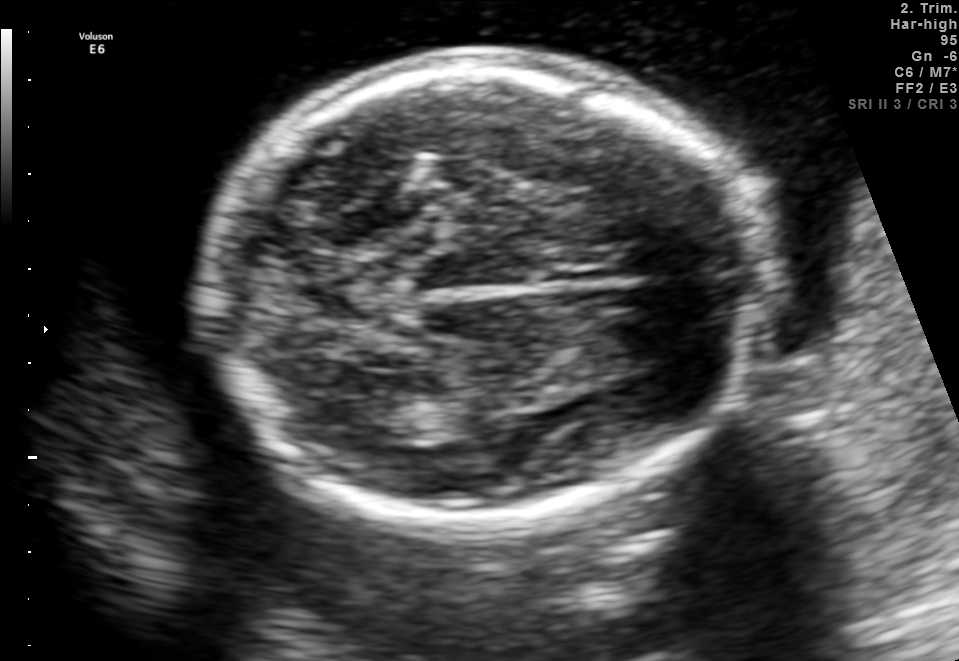
Fetal brain, trans-thalamic plane. Locate the lateral ventricle.

Lateral ventricle: [328,395,391,432]